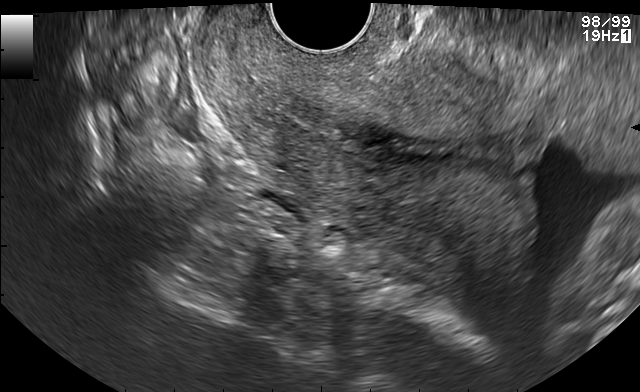
This is a 2D ultrasound frame. Does it show fetal abdomen, fetal brain, fetal femur, fetal thorax, maternal cervix, or other? If it's fetal brain and one of the three standard brain planes (trans-thalamic, trans-cerebellum, trans-ventricular), name which.

Maternal cervix